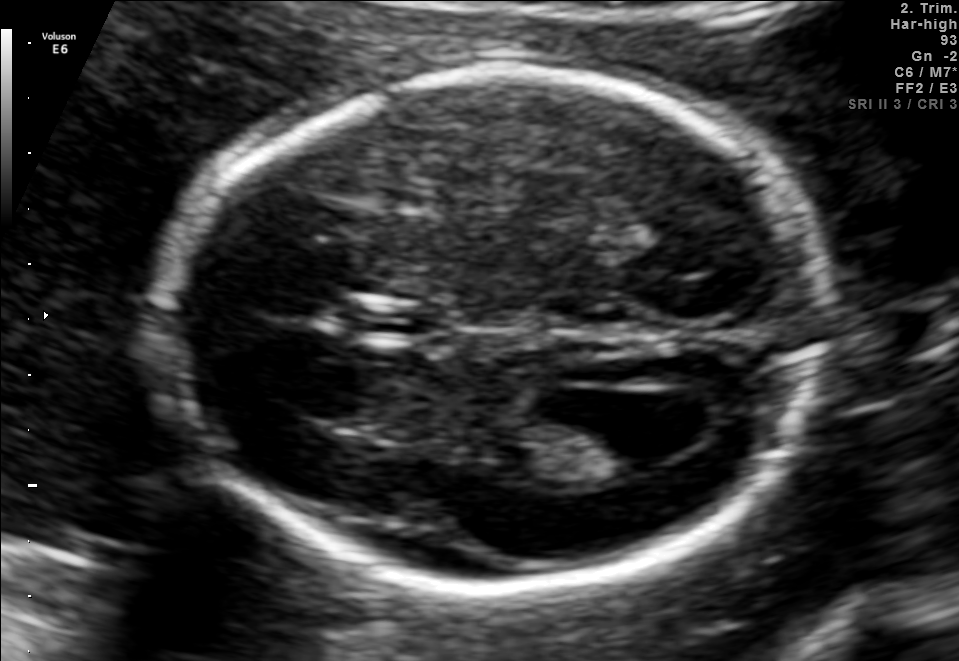
Fetal brain, trans-ventricular plane. Where is the lateral ventricle?

Lateral ventricle bounding box: [563,383,697,487]